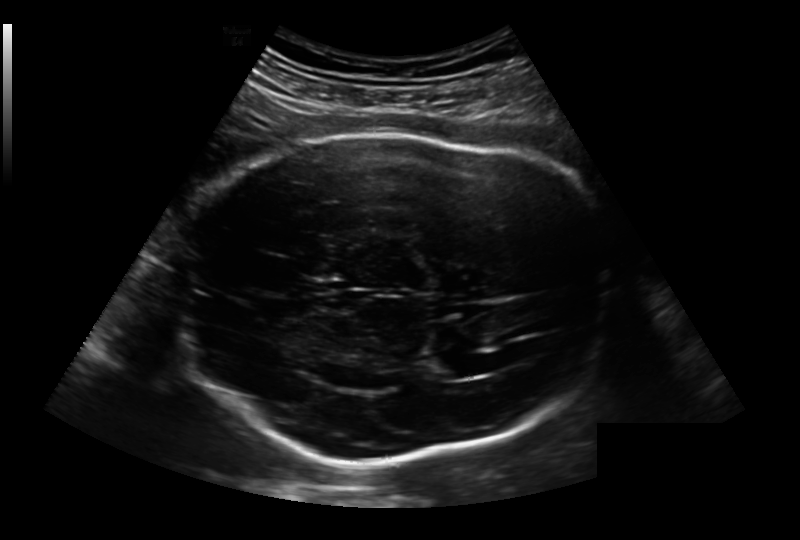
Fetal head ultrasound. Image width: 188.6 mm. Give [x1,y1,x2,y2] bounding boxes for each visible structure among: fetal head, CSP, LV.

Head: [170,136,611,462]
Lateral ventricle: [425,352,476,381]